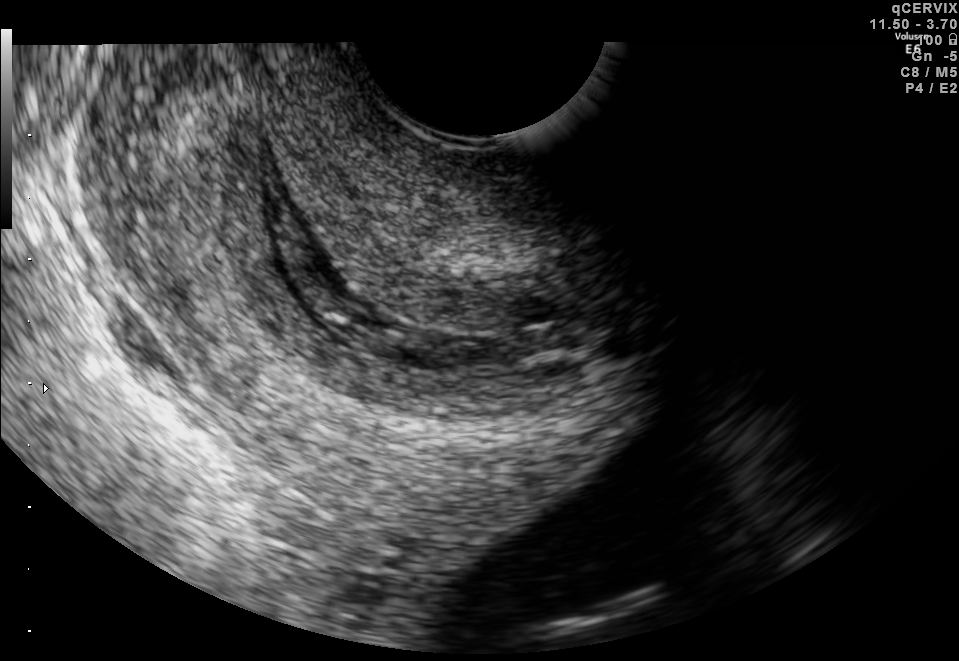
This is a 2D ultrasound frame. Does it show fetal abdomen, fetal brain, fetal femur, fetal thorax, maternal cervix, or other? If it's fetal brain and one of the three standard brain planes (trans-thalamic, trans-cerebellum, trans-ventricular), name which.

Maternal cervix